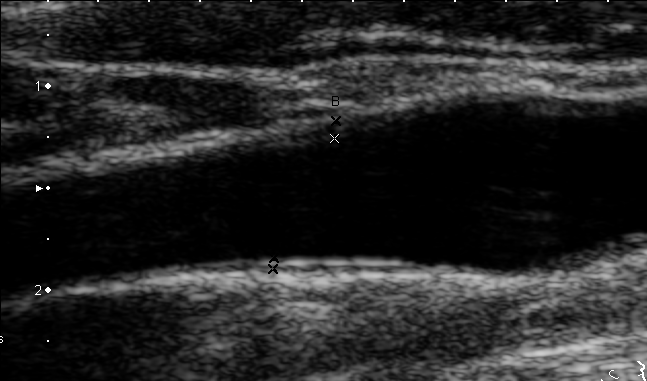
Identify the standard plane in this ultrasound image: fetal abdomen, fetal brain, fetal femur, fetal thorax, maternal cervix, or other. If it's fetal brain and one of the three standard brain planes (trans-thalamic, trans-cerebellum, trans-ventricular), name which.

Other